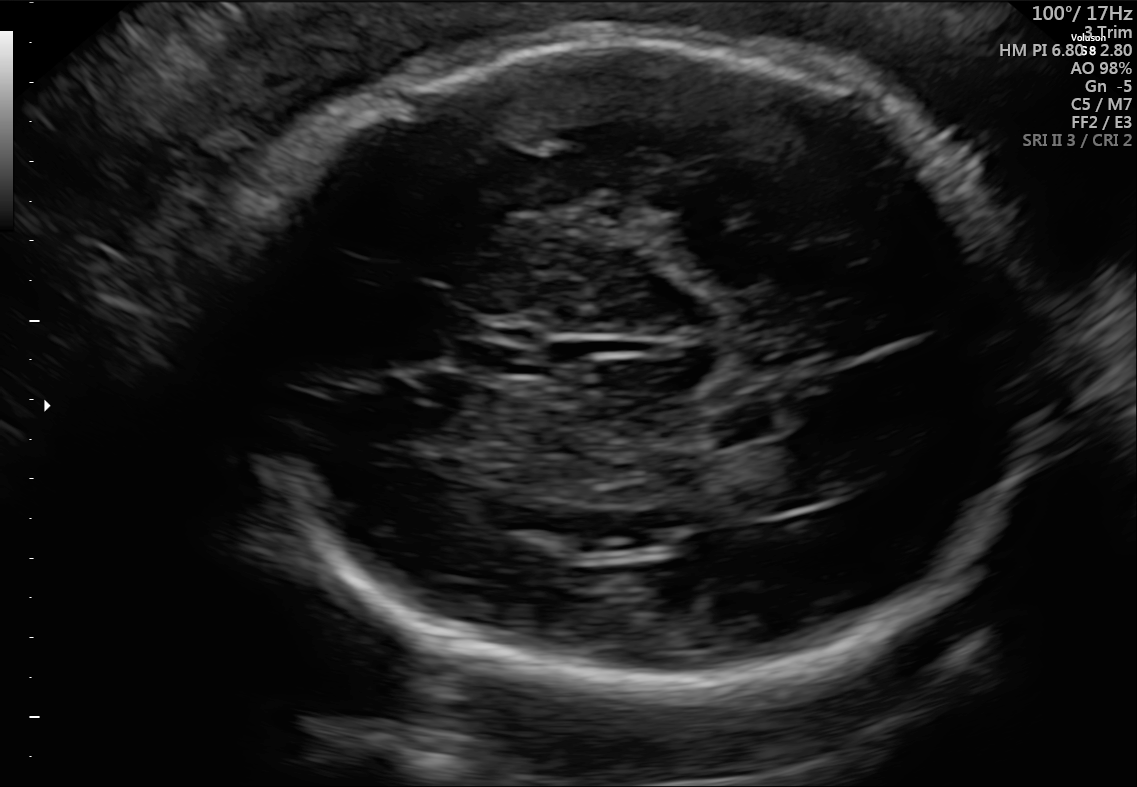
Fetal brain, trans-thalamic plane. Where is the cavum septum pellucidum?

CSP bounding box: [467,325,546,376]